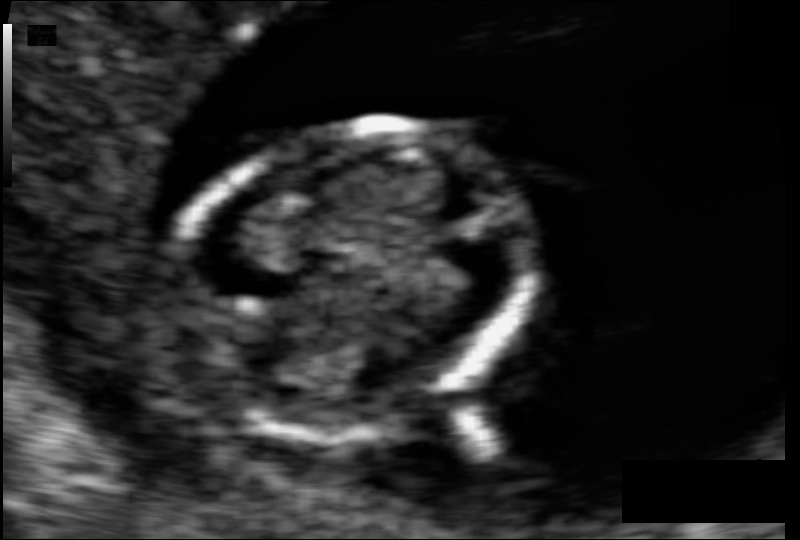
Fetal head ultrasound. Image width: 54.9 mm. Locate the fetal head.

Head: [177,121,536,440]